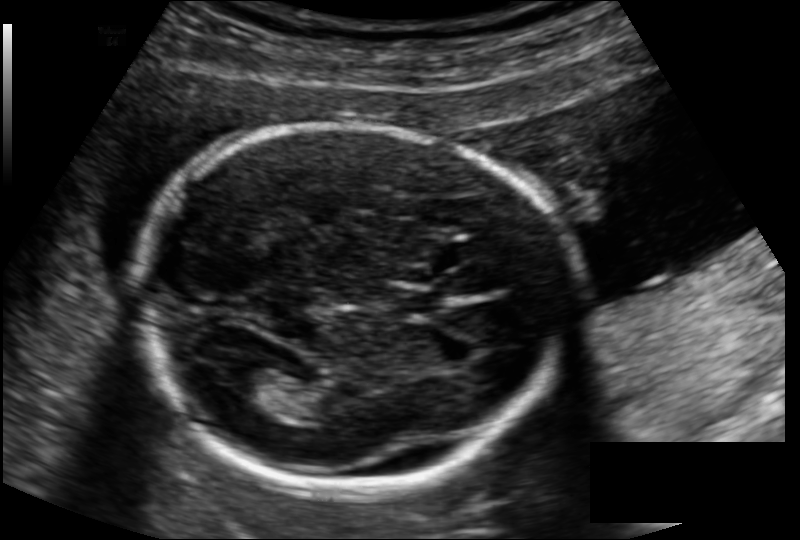
In this fetal head ultrasound, give the bounding box of the cavum septum pellucidum. Image width: 107.6 mm.

[385,284,441,316]